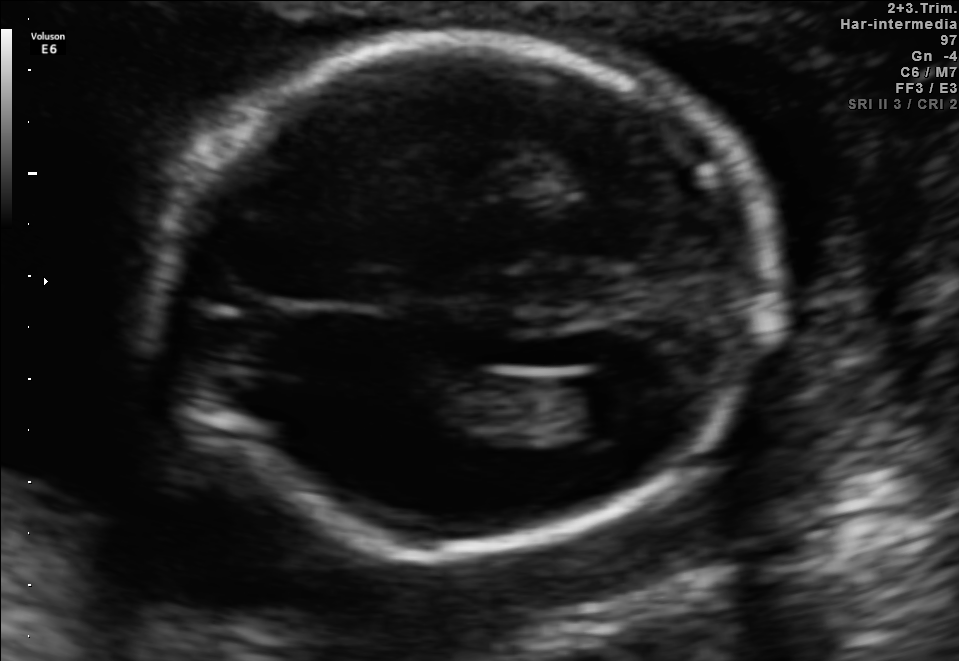
Fetal brain, trans-ventricular plane. Locate the fetal head and, if visible, the cavum septum pellucidum (CSP) and lateral ventricle (LV). Give bounding boxes as [x1,y1,x2,y2].

Head: [125,30,790,561]
Lateral ventricle: [565,362,660,434]